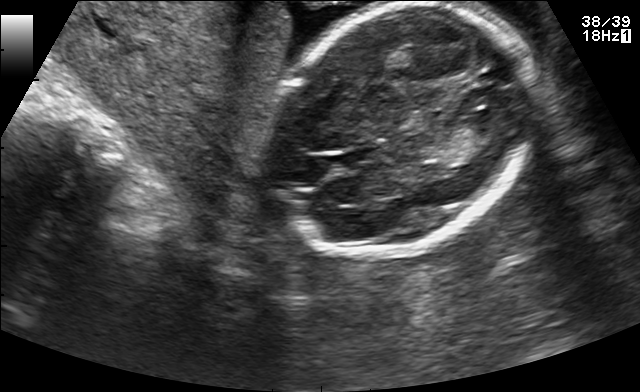
Fetal brain, trans-thalamic plane. Where is the fetal head?

Head bounding box: [272,4,532,255]